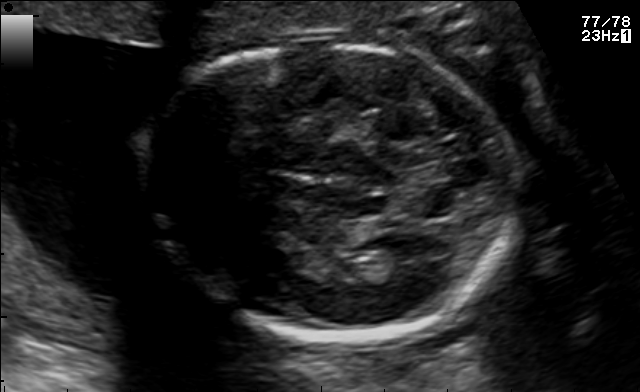
Fetal brain, trans-thalamic plane. Give [x1,y1,x2,y2] bounding boxes for each visible structure among: fetal head, CSP, LV.

Head: [153,37,517,337]